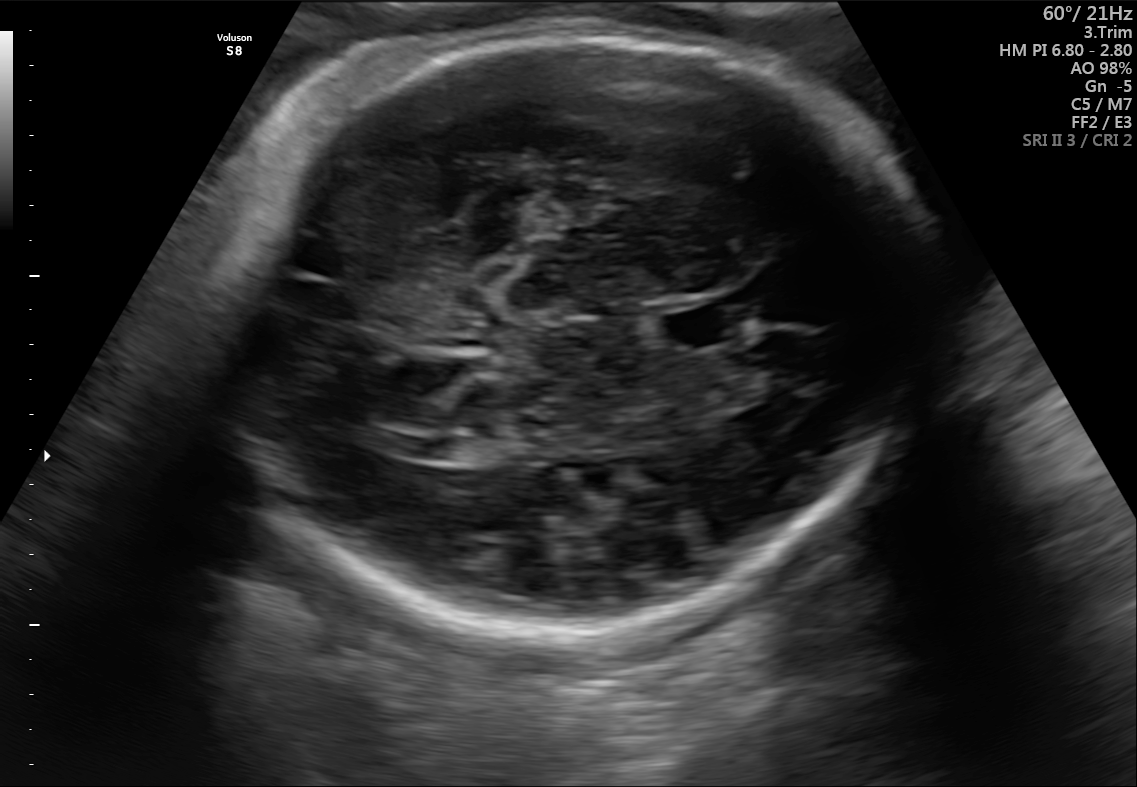
This is a 2D ultrasound frame. Does it show fetal abdomen, fetal brain, fetal femur, fetal thorax, maternal cervix, or other? If it's fetal brain and one of the three standard brain planes (trans-thalamic, trans-cerebellum, trans-ventricular), name which.

Fetal brain (trans-thalamic plane)